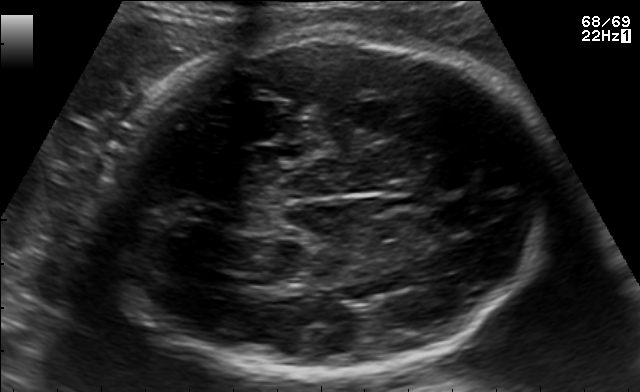
Fetal brain, trans-thalamic plane. Locate the fetal head and, if visible, the cavum septum pellucidum (CSP) and lateral ventricle (LV). Give bounding boxes as [x1,y1,x2,y2].

Head: [102,32,550,379]